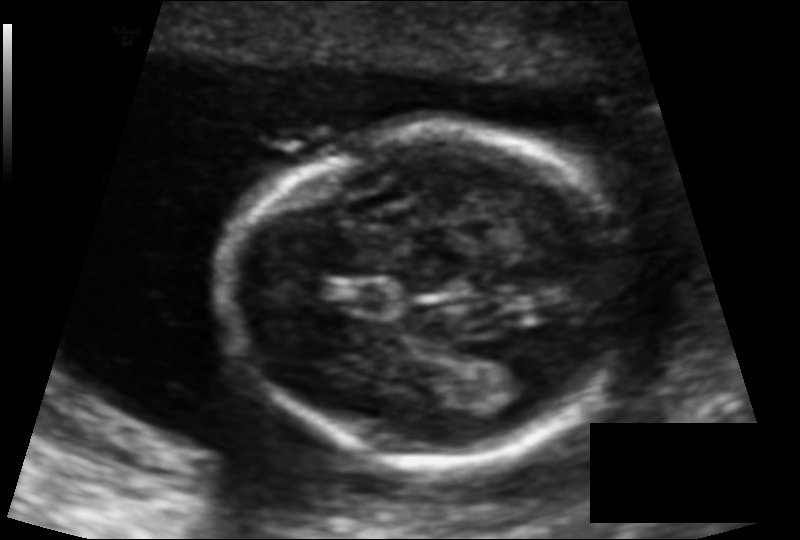
Estimate the fetal head circumference from this 2D ultrasound.

Head circumference: 121.3 mm (image width 81.7 mm).